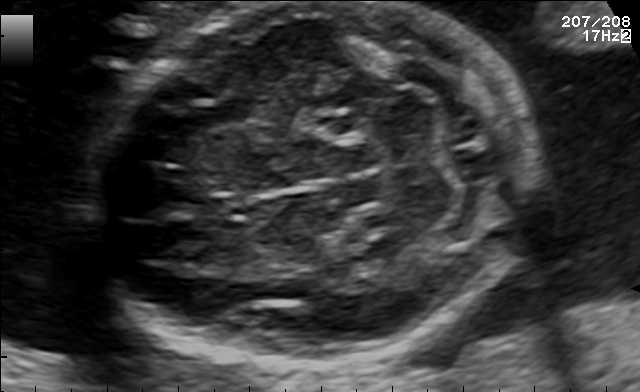
This is a 2D ultrasound frame. Does it show fetal abdomen, fetal brain, fetal femur, fetal thorax, maternal cervix, or other? If it's fetal brain and one of the three standard brain planes (trans-thalamic, trans-cerebellum, trans-ventricular), name which.

Fetal brain (trans-cerebellum plane)